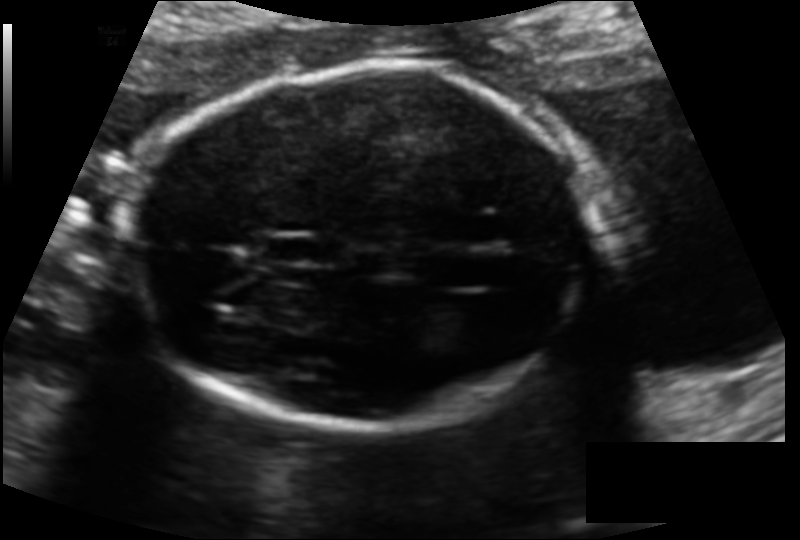
Fetal head ultrasound. Image width: 101.0 mm. Locate the fetal head and, if visible, the cavum septum pellucidum (CSP) and lateral ventricle (LV). Give bounding boxes as [x1,y1,x2,y2].

Head: [127,65,591,429]
CSP: [263,234,318,264]